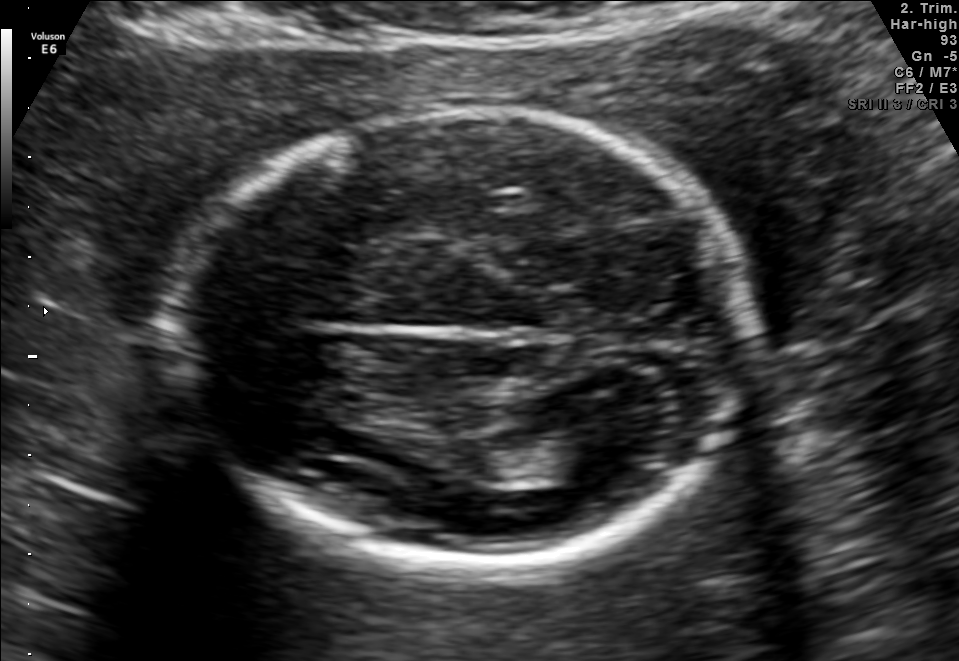
Fetal brain, trans-thalamic plane. Locate the fetal head.

Head: [171,107,752,564]